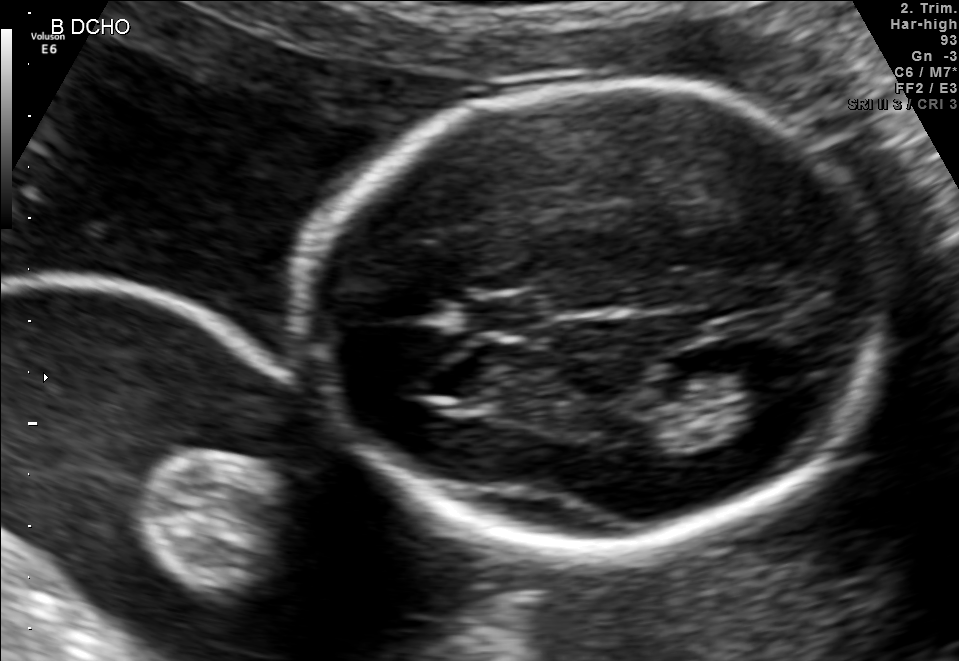
Fetal brain, trans-thalamic plane. Give [x1,y1,x2,y2] bounding boxes for each visible structure among: fetal head, CSP, LV.

Head: [297,80,892,555]
CSP: [464,293,545,335]
Lateral ventricle: [709,332,809,422]